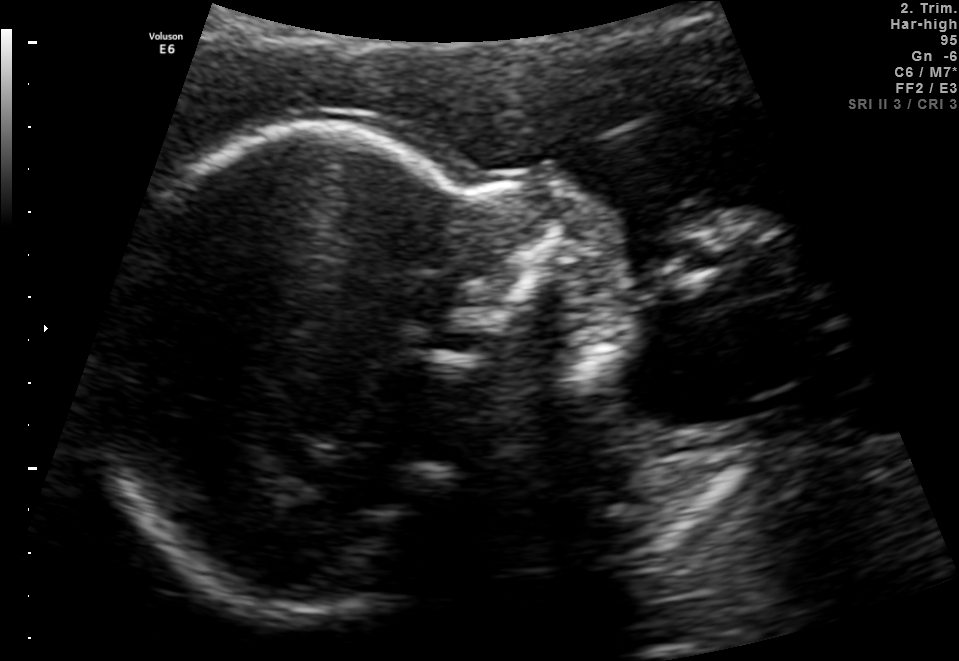
This is a 2D ultrasound frame. Does it show fetal abdomen, fetal brain, fetal femur, fetal thorax, maternal cervix, or other? If it's fetal brain and one of the three standard brain planes (trans-thalamic, trans-cerebellum, trans-ventricular), name which.

Other